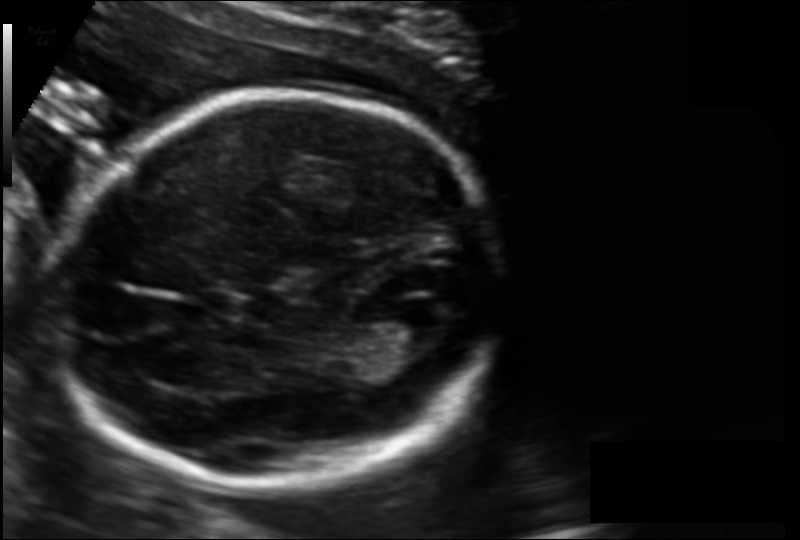
Estimate the fetal head circumference from this 2D ultrasound. Image width: 102.4 mm.

Head circumference: 173.8 mm.